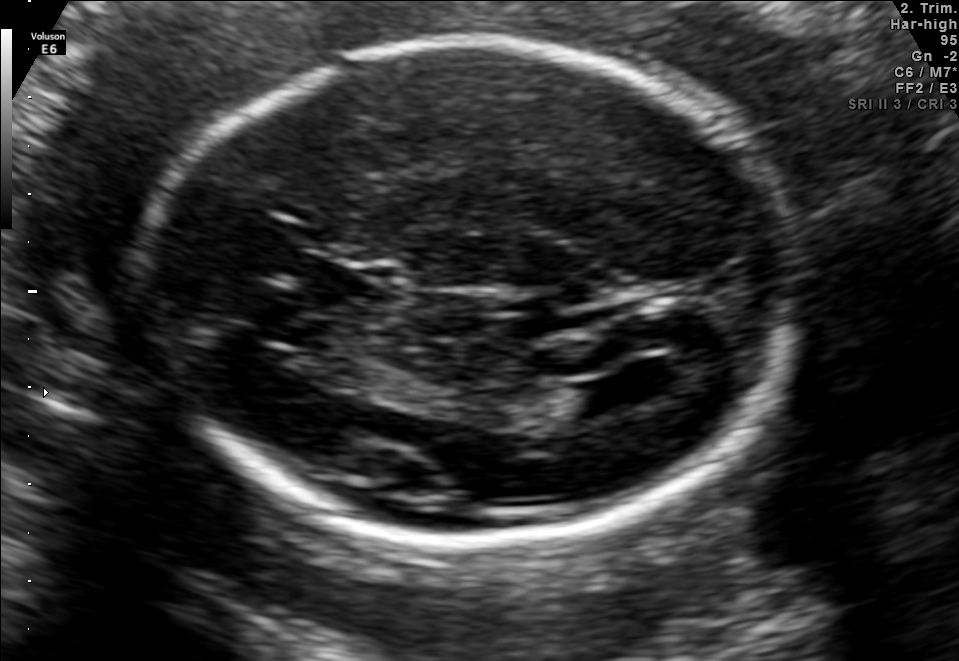
In this fetal brain, trans-ventricular plane, give the bounding box of the fetal head.

[123,34,808,549]